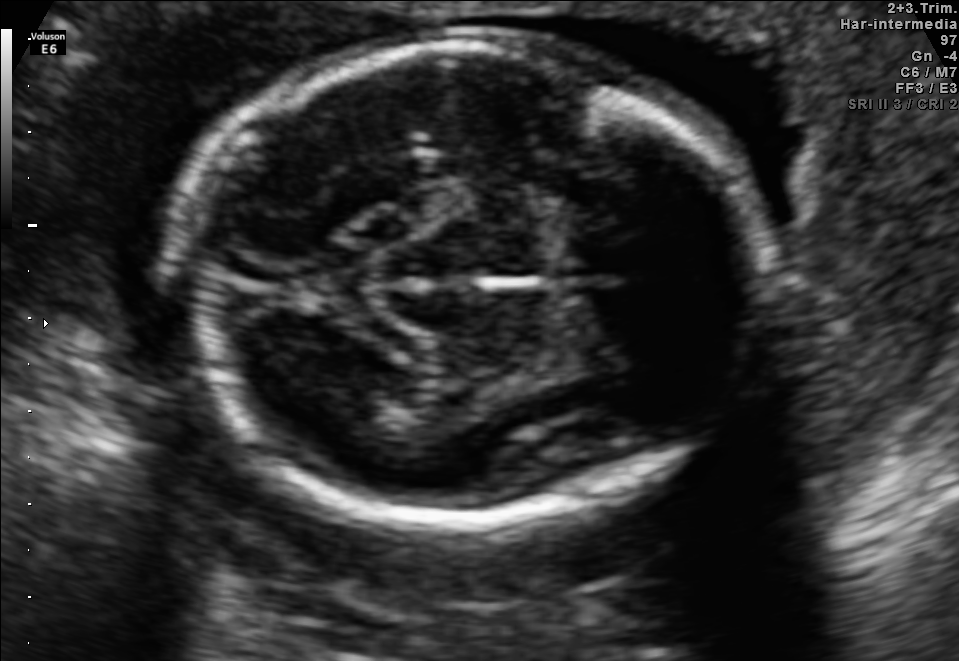
Fetal brain, trans-thalamic plane. Locate the fetal head.

Head: [184,35,759,524]